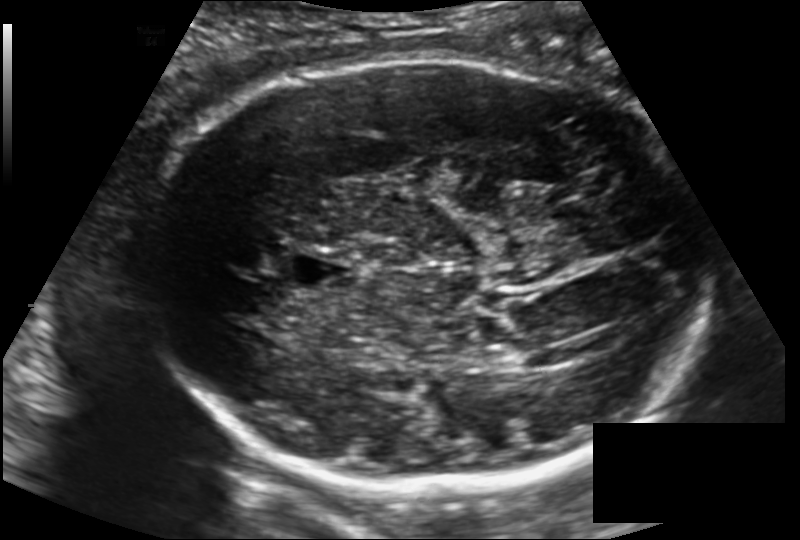
Fetal head ultrasound. Image width: 136.5 mm. Locate the fetal head and, if visible, the cavum septum pellucidum (CSP) and lateral ventricle (LV). Give bounding boxes as [x1,y1,x2,y2].

Head: [137,59,710,486]
CSP: [284,249,360,296]
Lateral ventricle: [494,338,546,370]